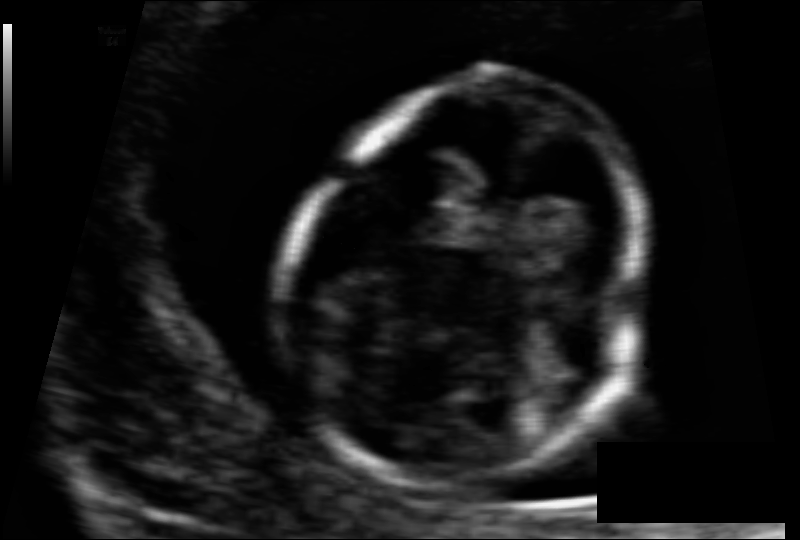
Estimate the fetal head circumference from this 2D ultrasound. Image width: 50.2 mm.

Head circumference: 78.1 mm.